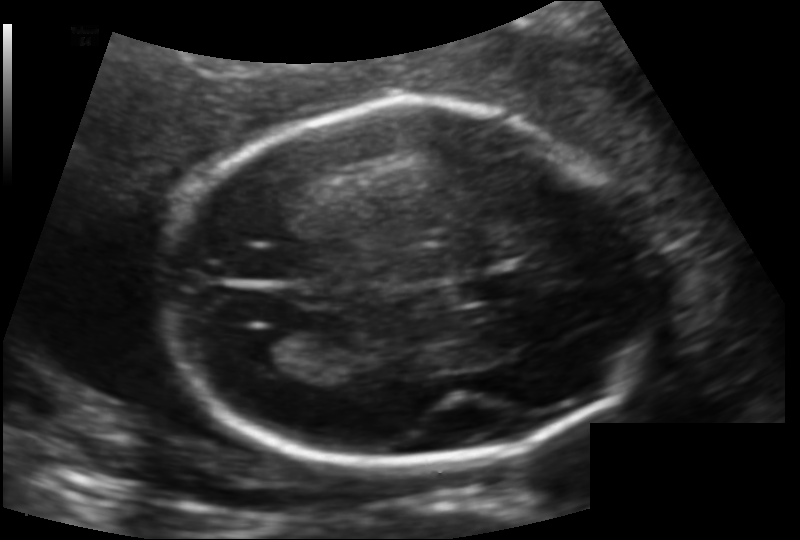
Fetal head ultrasound. Image width: 106.2 mm. Where is the fetal head?

Head bounding box: [156,107,654,464]